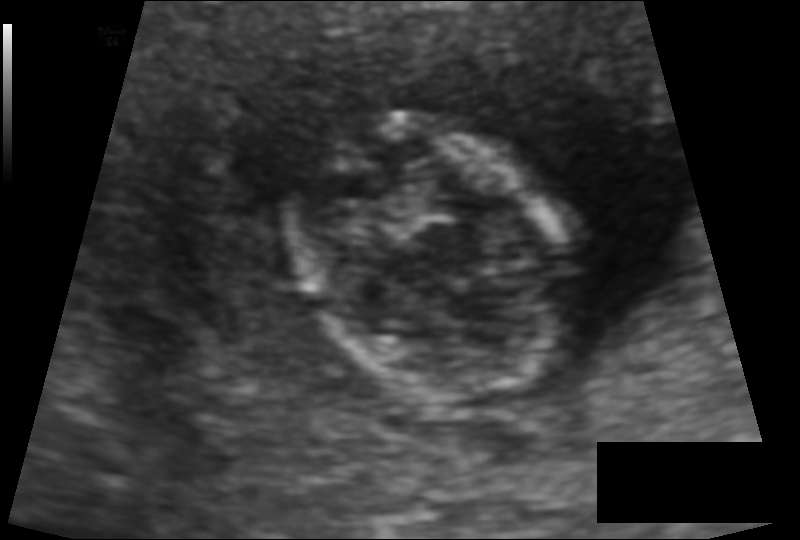
In this fetal head ultrasound, give bounding boxes for the head outline, cavum septum pellucidum (CSP), and lateral ventricle (LV), where visible. Image width: 72.9 mm.

Head: [277,120,585,395]